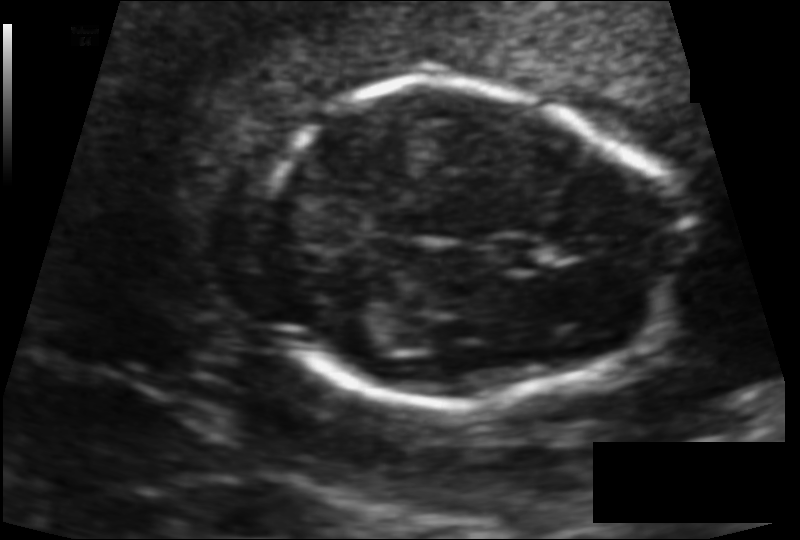
Fetal head ultrasound. Image width: 80.4 mm. Where is the fetal head?

Head bounding box: [254,84,682,407]